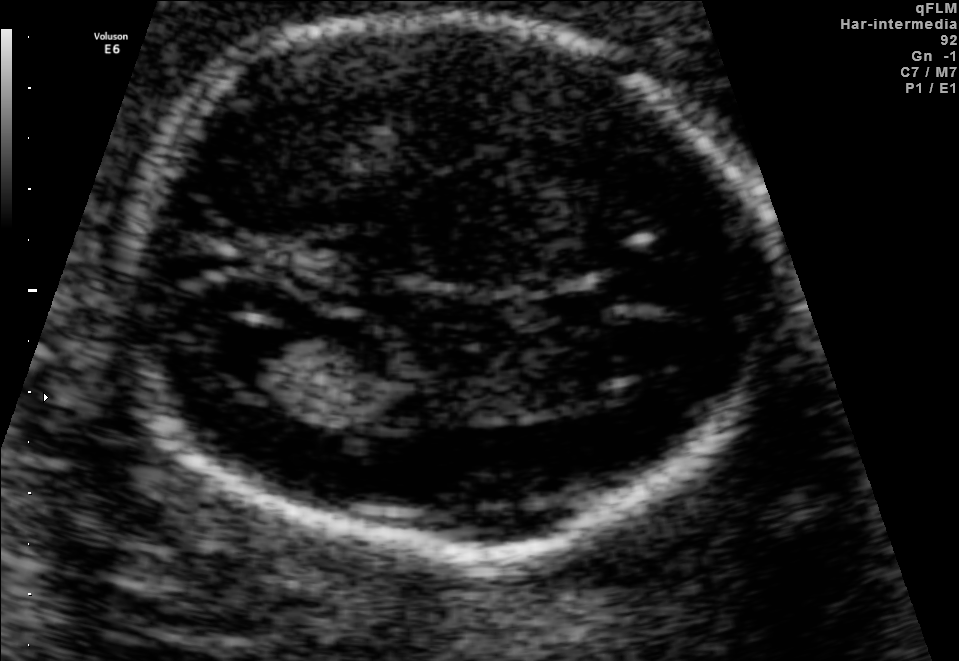
Fetal brain, trans-ventricular plane. Locate the lateral ventricle.

Lateral ventricle: [190,307,298,392]